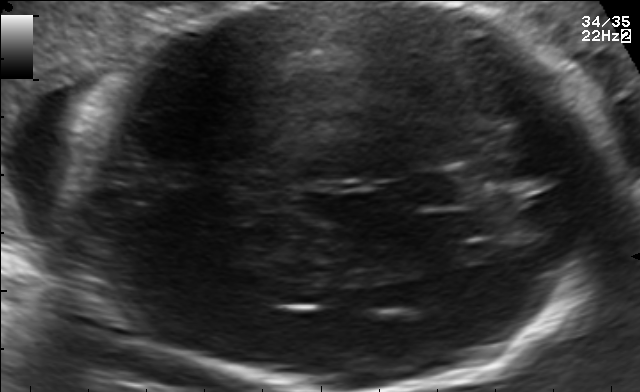
Fetal brain, trans-thalamic plane. Give [x1,y1,x2,y2] bounding boxes for each visible structure among: fetal head, CSP, LV.

Head: [65,3,622,390]
CSP: [411,170,469,210]